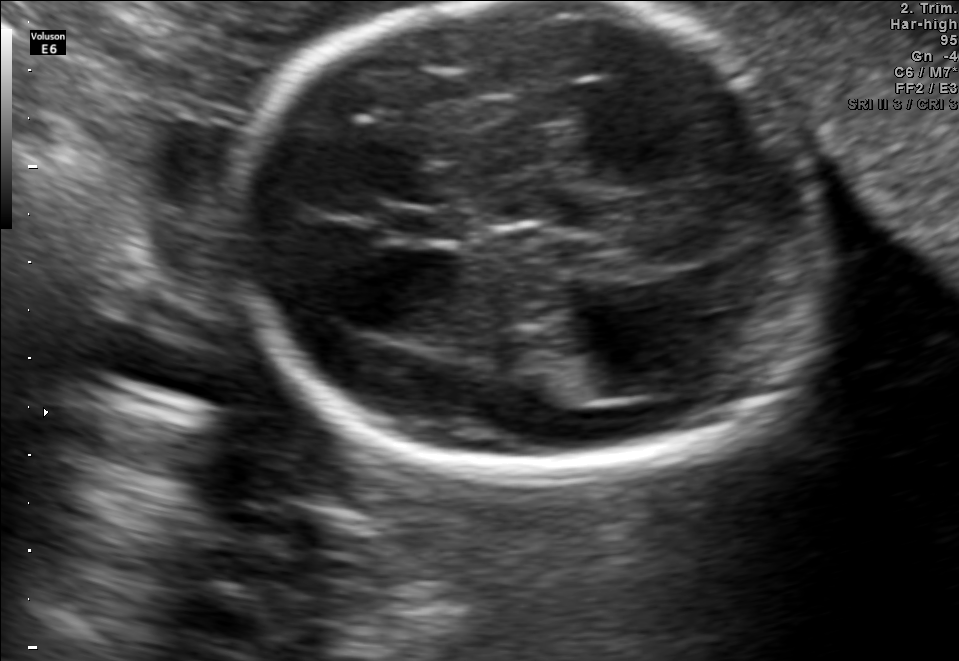
Fetal brain, trans-thalamic plane. Locate the cavum septum pellucidum.

CSP: [383,204,464,241]